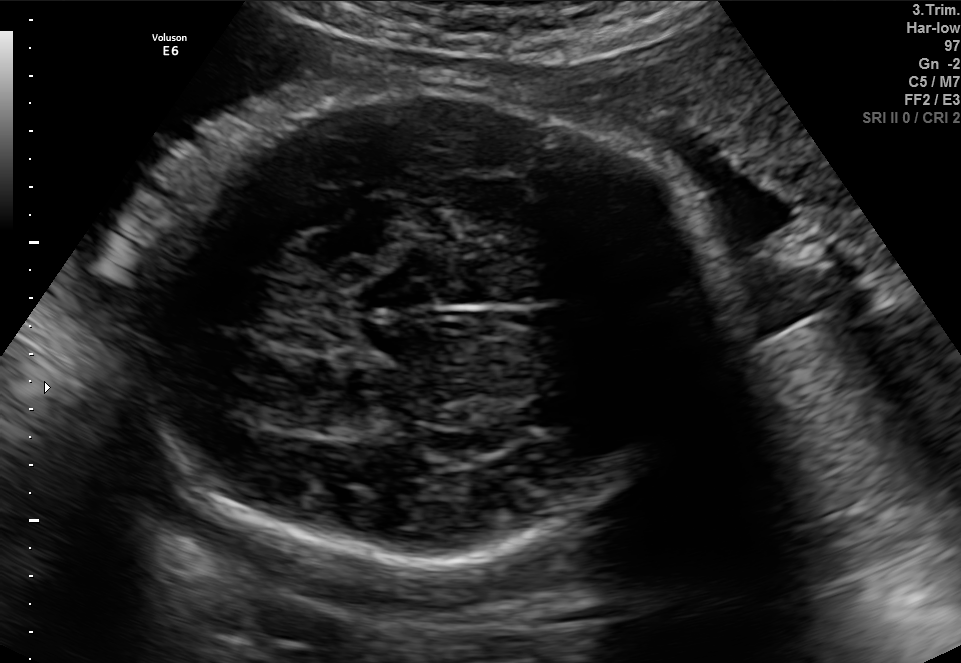
Fetal brain, trans-thalamic plane. Give [x1,y1,x2,y2] bounding boxes for each visible structure among: fetal head, CSP, LV.

Head: [118,88,723,565]